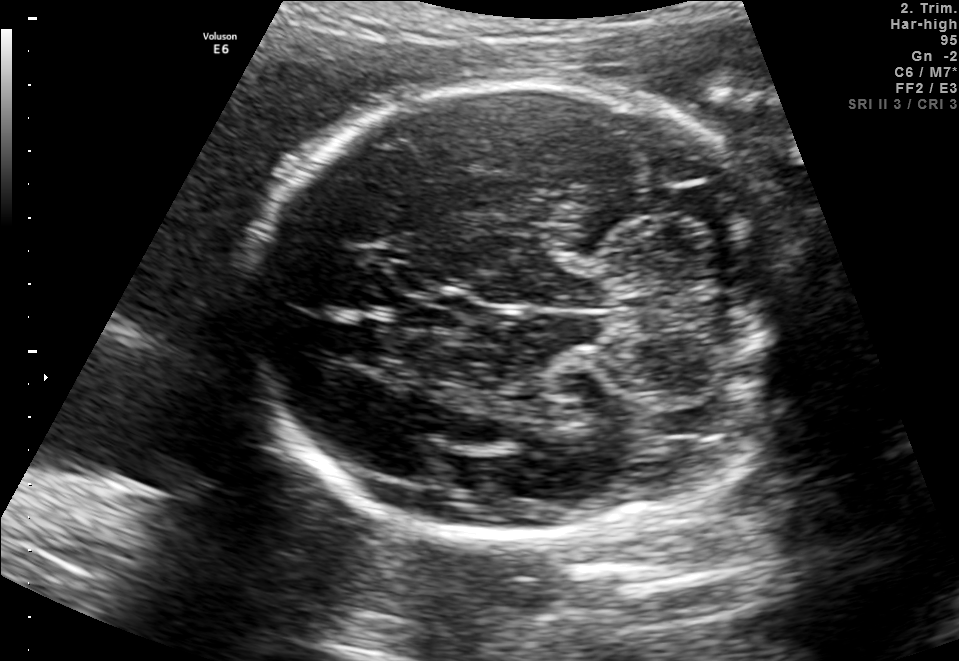
In this fetal brain, trans-cerebellum plane, give the bounding box of the fetal head.

[247,80,790,539]